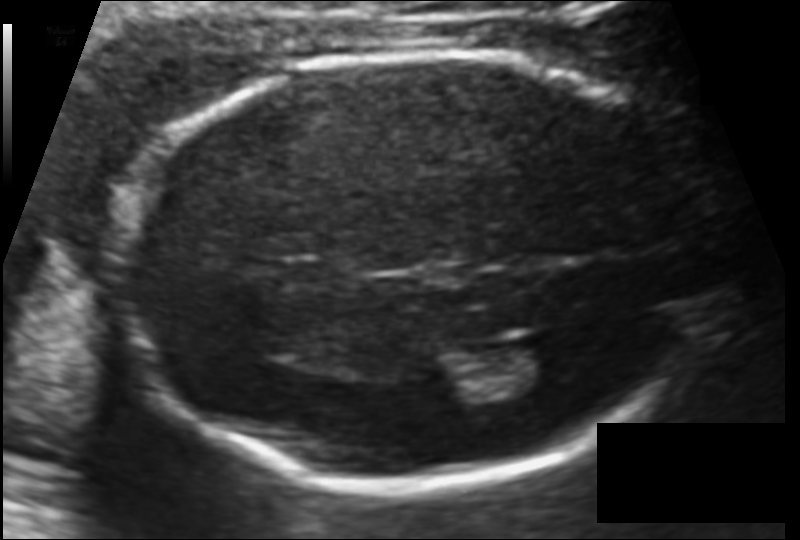
Fetal head ultrasound. Image width: 91.0 mm. Where is the lateral ventricle?

Lateral ventricle bounding box: [492,334,577,401]